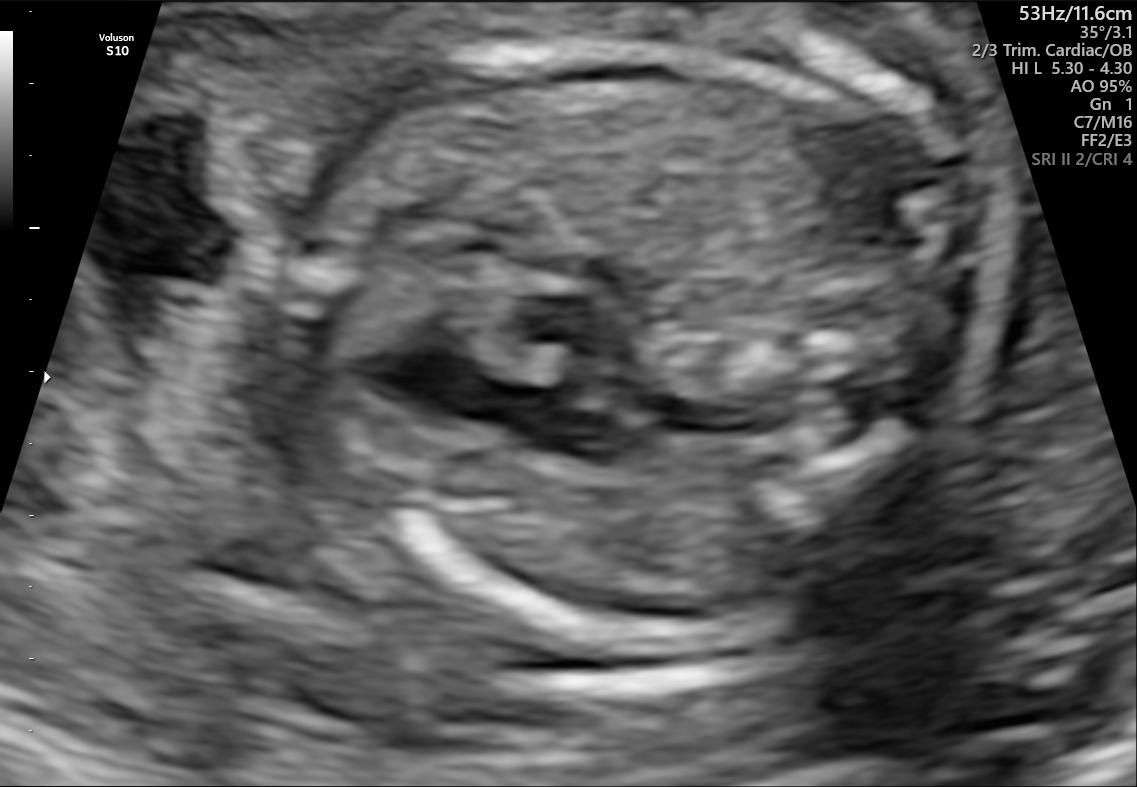
Classify this ultrasound image as one of these — fetal abdomen, fetal brain, fetal femur, fetal thorax, maternal cervix, or other. If it's fetal brain and one of the three standard brain planes (trans-thalamic, trans-cerebellum, trans-ventricular), name which.

Fetal thorax